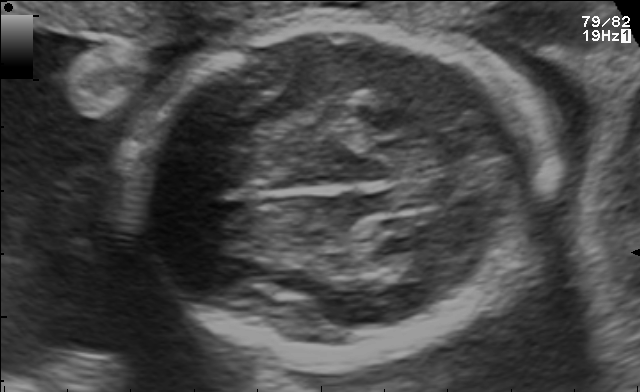
Which standard ultrasound plane is shown: fetal abdomen, fetal brain, fetal femur, fetal thorax, maternal cervix, or other? If it's fetal brain and one of the three standard brain planes (trans-thalamic, trans-cerebellum, trans-ventricular), name which.

Fetal brain (trans-thalamic plane)